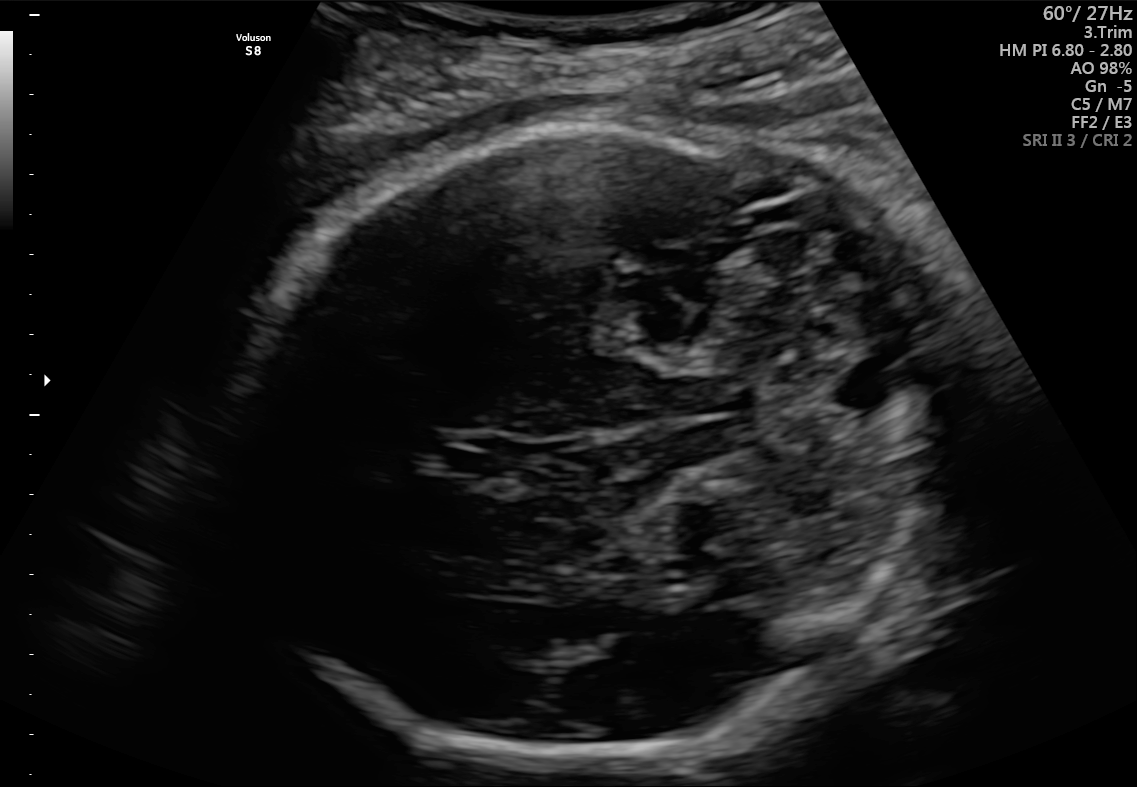
In this fetal brain, trans-cerebellum plane, give bounding boxes for the head outline, cavum septum pellucidum (CSP), and lateral ventricle (LV), where visible.

Head: [230,127,947,755]